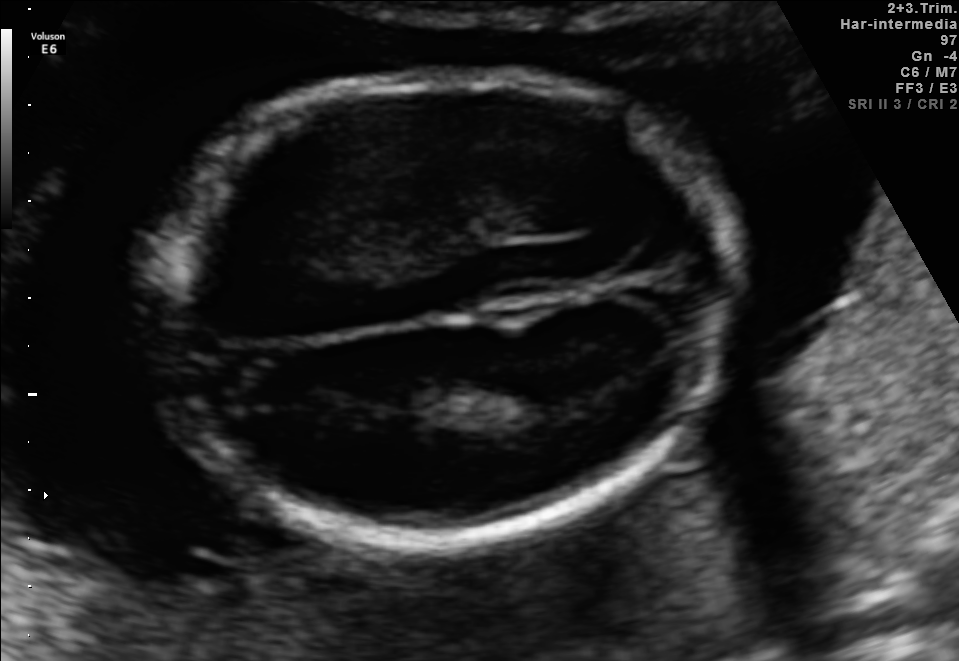
Fetal brain, trans-thalamic plane. Where is the fetal head?

Head bounding box: [150,76,735,547]